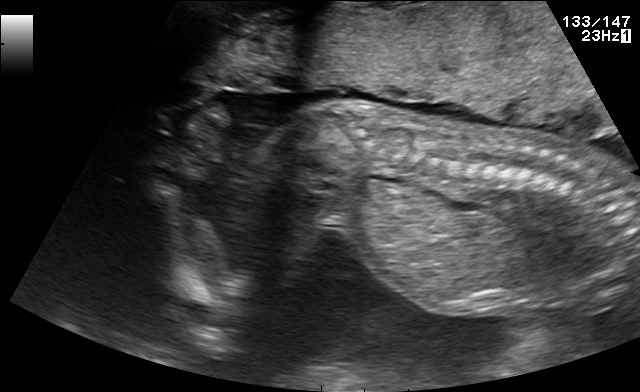
This is a 2D ultrasound frame. Does it show fetal abdomen, fetal brain, fetal femur, fetal thorax, maternal cervix, or other? If it's fetal brain and one of the three standard brain planes (trans-thalamic, trans-cerebellum, trans-ventricular), name which.

Other